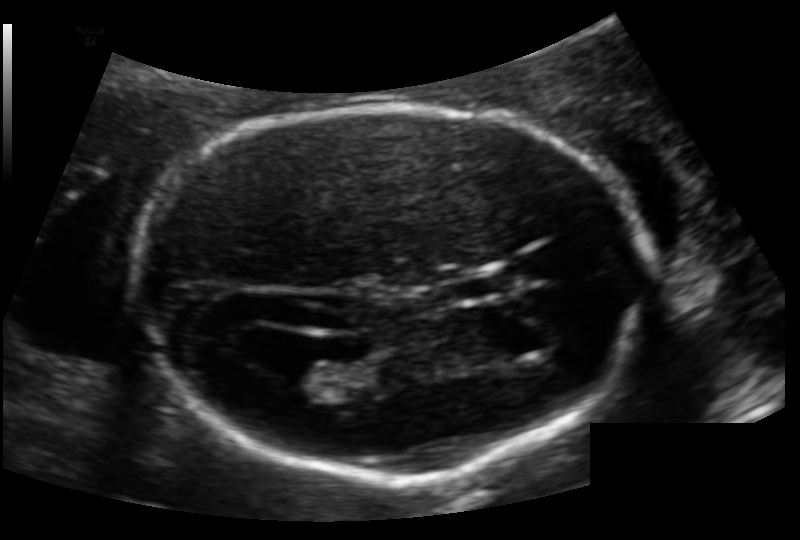
From this fetal ultrasound, estimate the head circumference (image width 99.1 mm).

Head circumference: 178.7 mm.